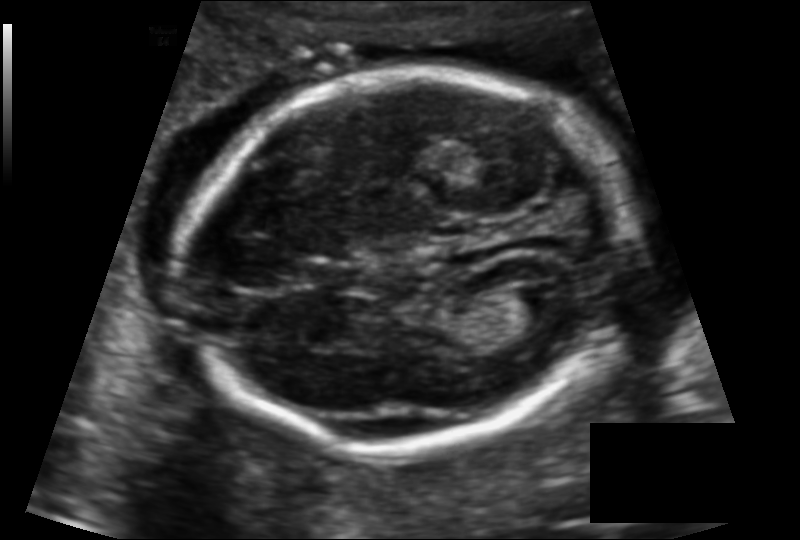
Fetal head ultrasound. Image width: 99.3 mm. Give [x1,y1,x2,y2] bounding boxes for each visible structure among: fetal head, CSP, LV.

Head: [178,74,634,453]
Lateral ventricle: [505,276,577,332]